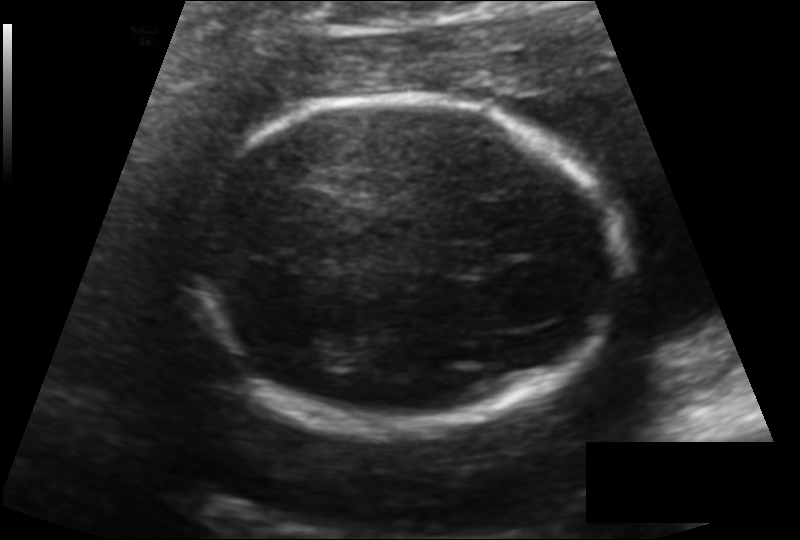
Fetal head ultrasound. Image width: 109.0 mm. Where is the fetal head?

Head bounding box: [178,99,627,430]